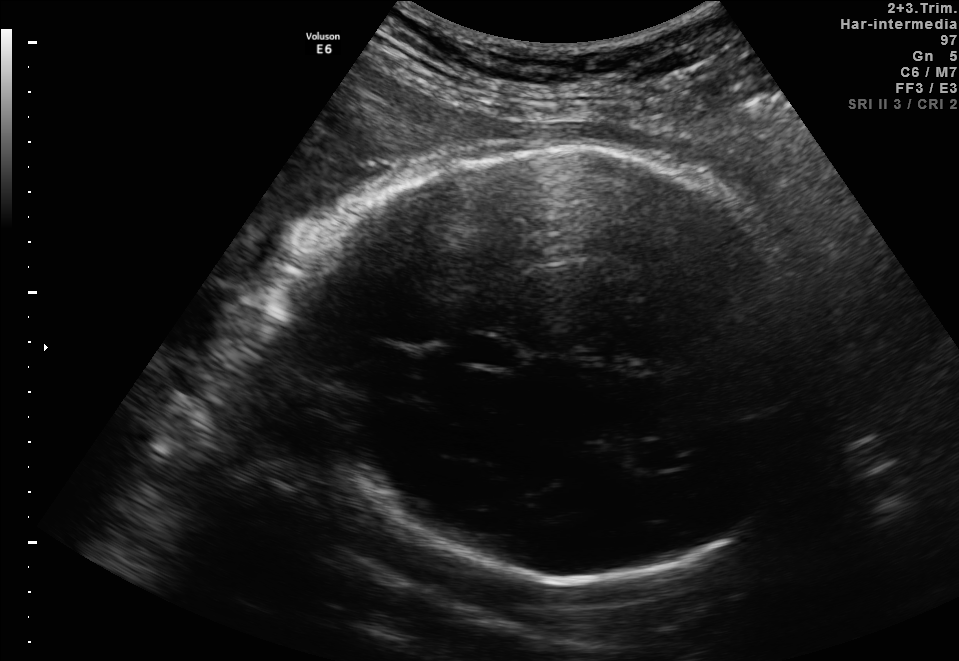
In this fetal brain, trans-thalamic plane, give the bounding box of the lateral ventricle.

[633,438,685,473]